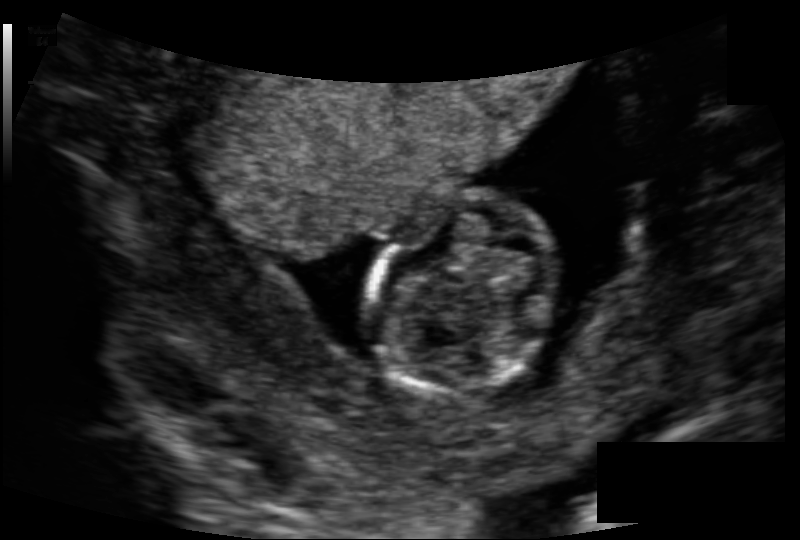
From this fetal ultrasound, estimate the head circumference (image width 94.4 mm).

Head circumference: 75.4 mm.